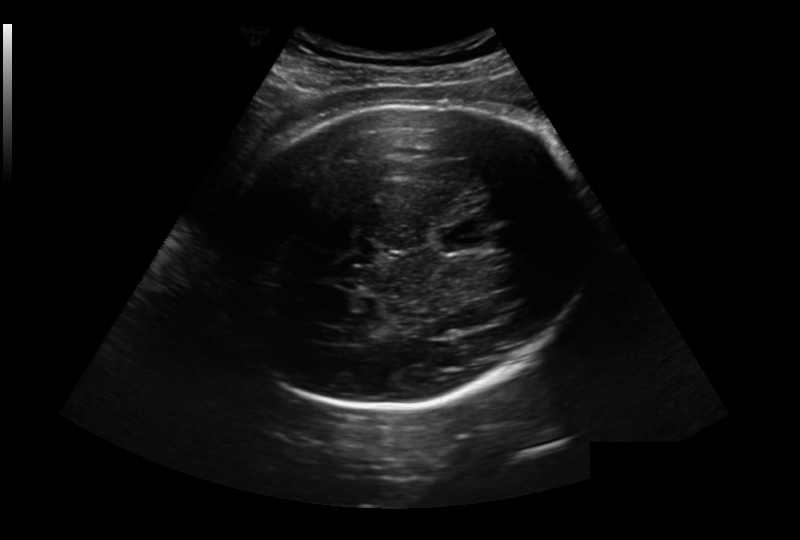
Estimate the fetal head circumference from this 2D ultrasound.

Head circumference: 305.2 mm (image width 224.8 mm).